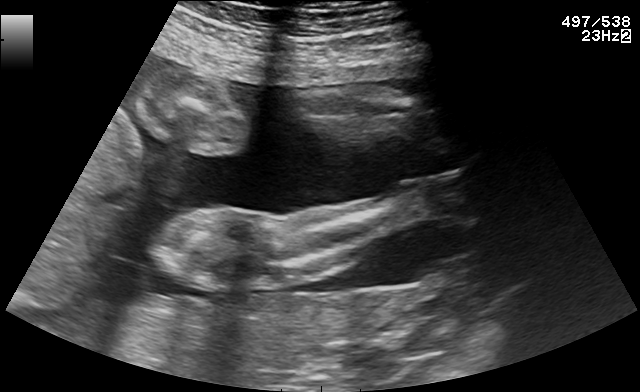
Identify the standard plane in this ultrasound image: fetal abdomen, fetal brain, fetal femur, fetal thorax, maternal cervix, or other. If it's fetal brain and one of the three standard brain planes (trans-thalamic, trans-cerebellum, trans-ventricular), name which.

Other